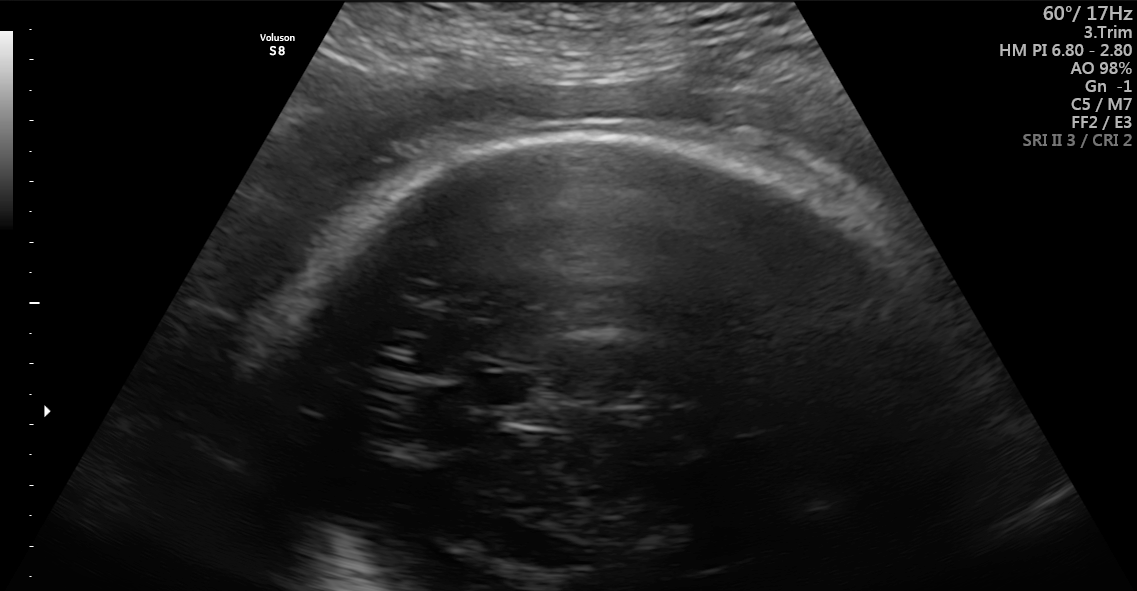
This is a 2D ultrasound frame. Does it show fetal abdomen, fetal brain, fetal femur, fetal thorax, maternal cervix, or other? If it's fetal brain and one of the three standard brain planes (trans-thalamic, trans-cerebellum, trans-ventricular), name which.

Fetal brain